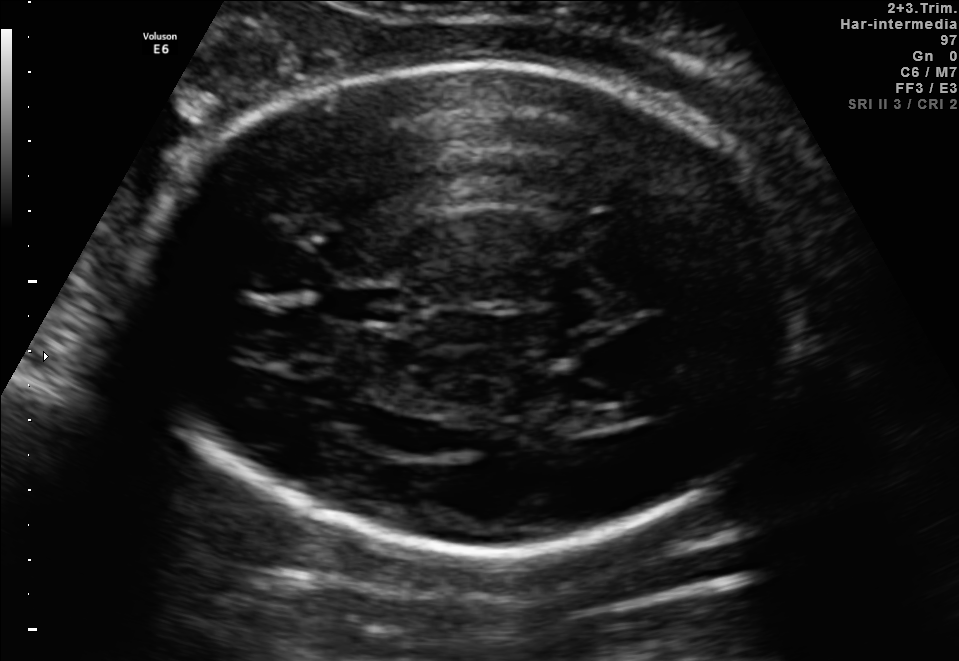
Fetal brain, trans-ventricular plane. Locate the cavum septum pellucidum.

CSP: [318,283,412,327]